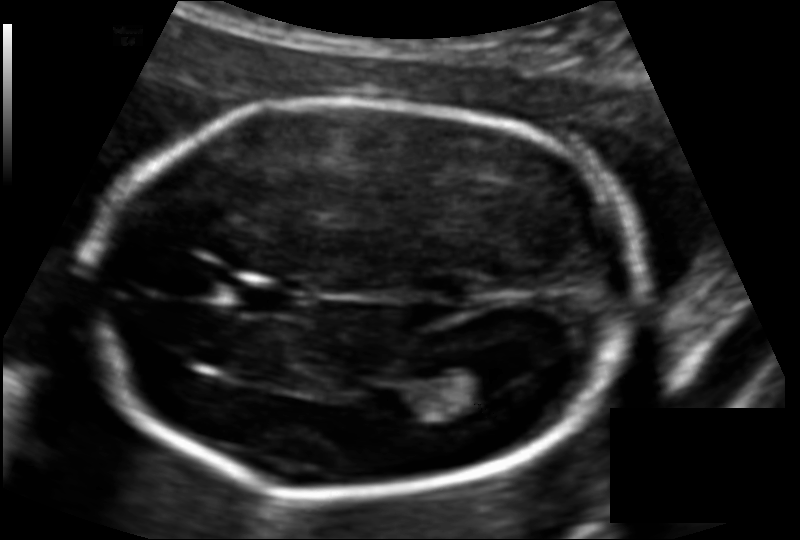
Fetal head ultrasound. Image width: 93.9 mm. Locate the fetal head.

Head: [88,101,630,494]